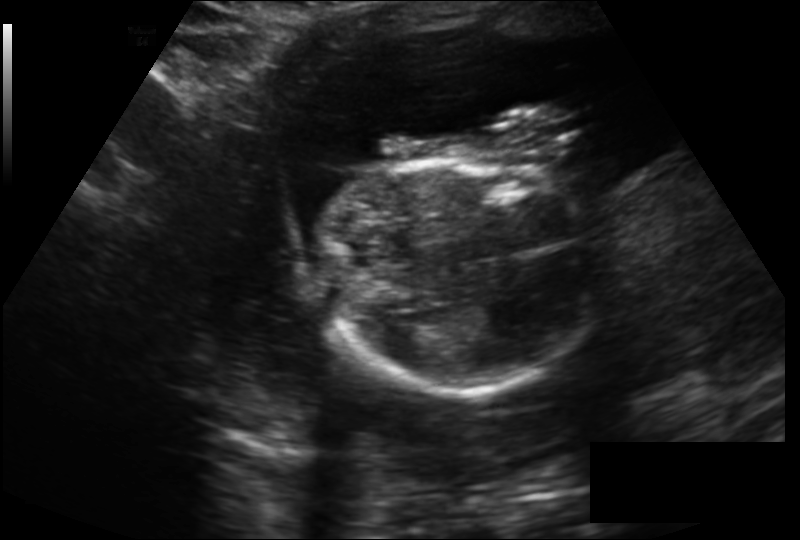
Fetal head ultrasound. Image width: 155.8 mm. Locate the fetal head and, if visible, the cavum septum pellucidum (CSP) and lateral ventricle (LV). Give bounding boxes as [x1,y1,x2,y2].

Head: [320,158,596,395]